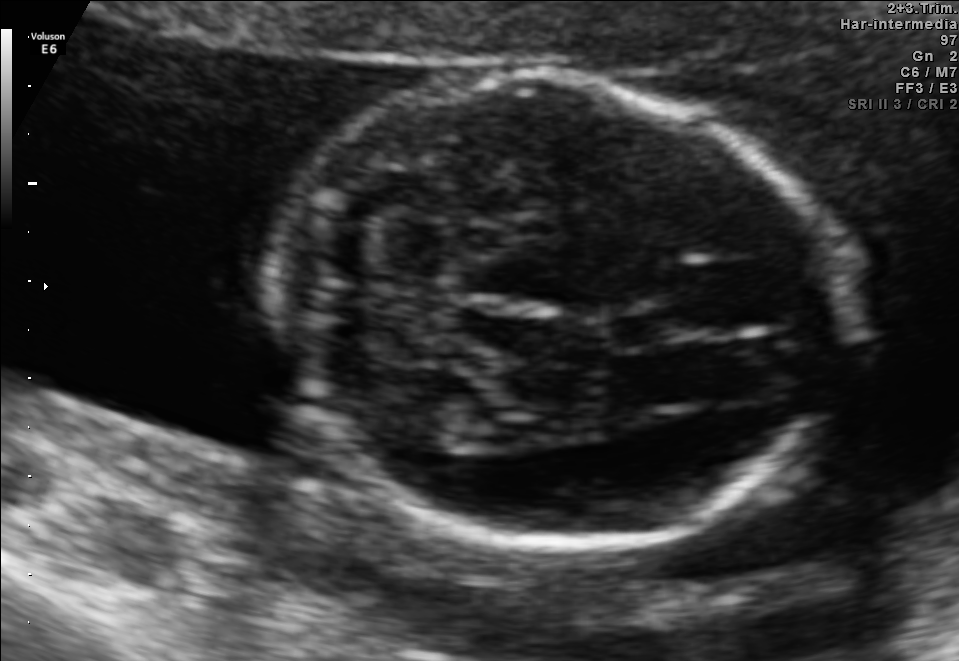
Fetal brain, trans-cerebellum plane. Where is the cavum septum pellucidum?

CSP bounding box: [602,303,685,354]